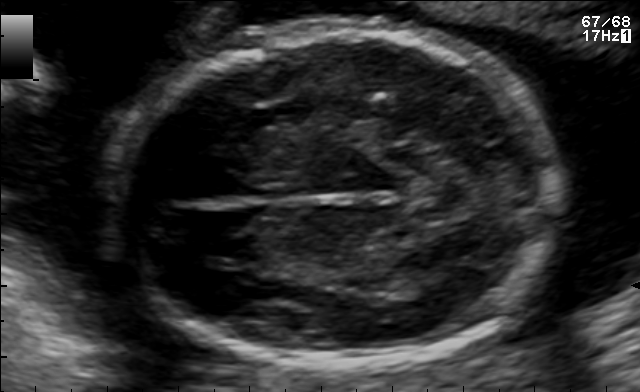
This is a 2D ultrasound frame. Does it show fetal abdomen, fetal brain, fetal femur, fetal thorax, maternal cervix, or other? If it's fetal brain and one of the three standard brain planes (trans-thalamic, trans-cerebellum, trans-ventricular), name which.

Fetal brain (trans-thalamic plane)